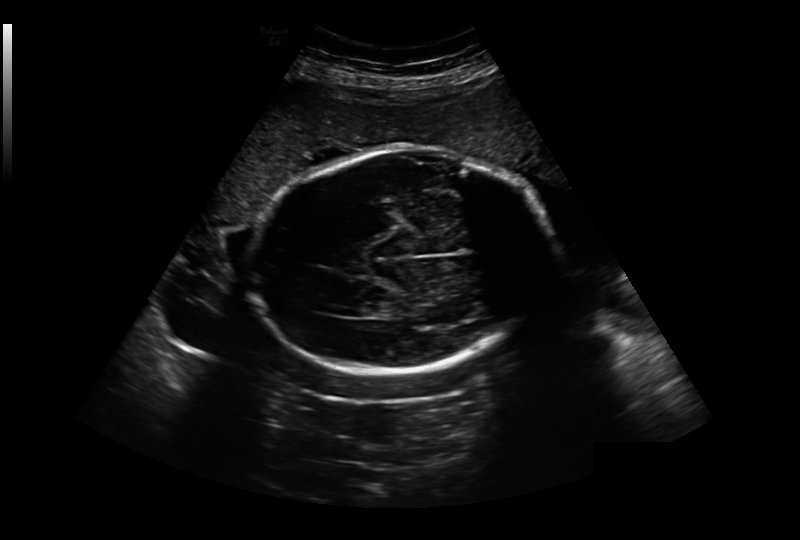
Estimate the fetal head circumference from this 2D ultrasound. Image width: 278.8 mm.

Head circumference: 291.3 mm.